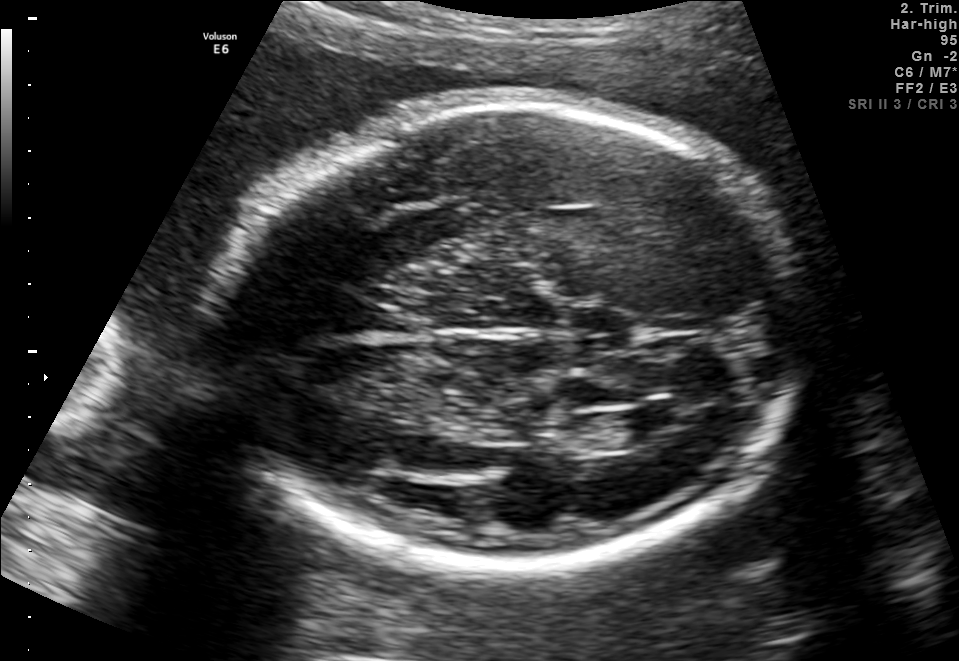
Fetal brain, trans-ventricular plane. Where is the lateral ventricle?

Lateral ventricle bounding box: [613,398,683,447]